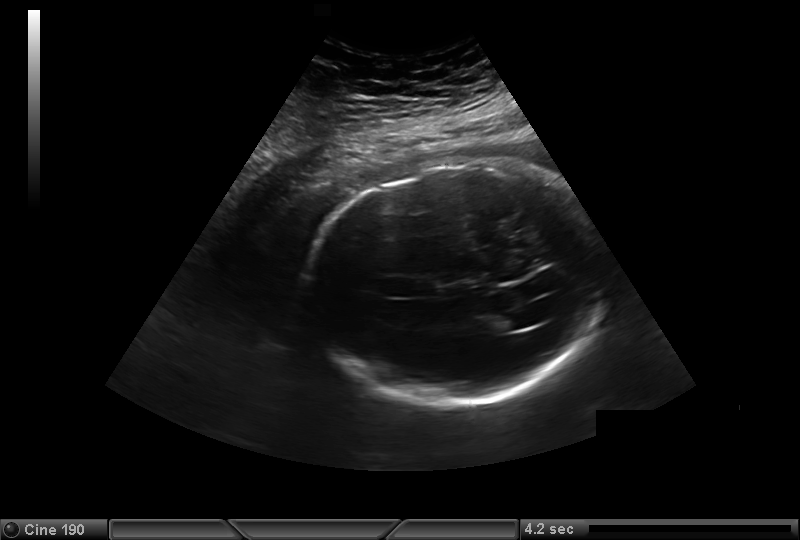
Fetal head ultrasound. Image width: 258.3 mm. Where is the lateral ventricle?

Lateral ventricle bounding box: [489,309,527,334]